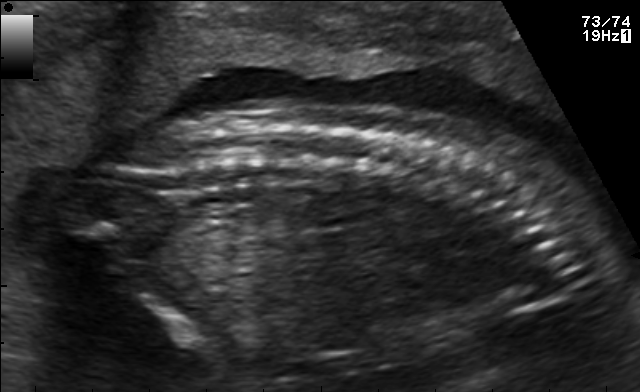
Classify this ultrasound image as one of these — fetal abdomen, fetal brain, fetal femur, fetal thorax, maternal cervix, or other. If it's fetal brain and one of the three standard brain planes (trans-thalamic, trans-cerebellum, trans-ventricular), name which.

Other